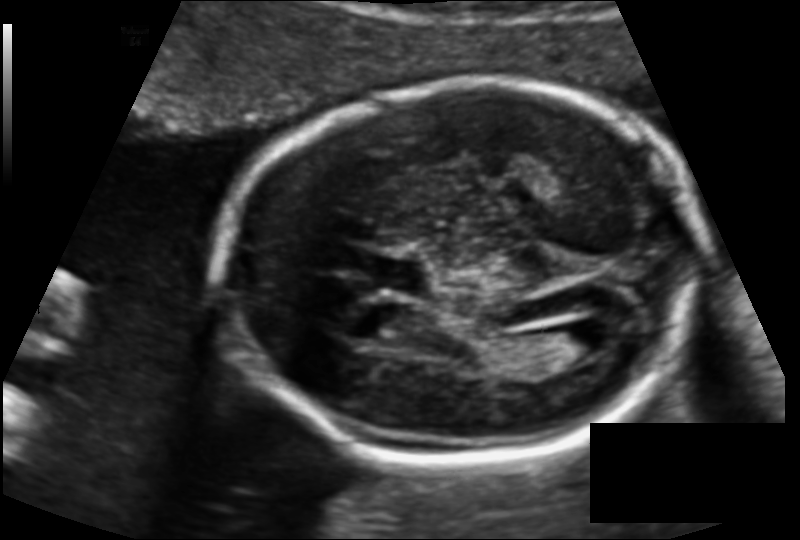
From this fetal ultrasound, estimate the head circumference (image width 99.5 mm).

Head circumference: 173.9 mm.